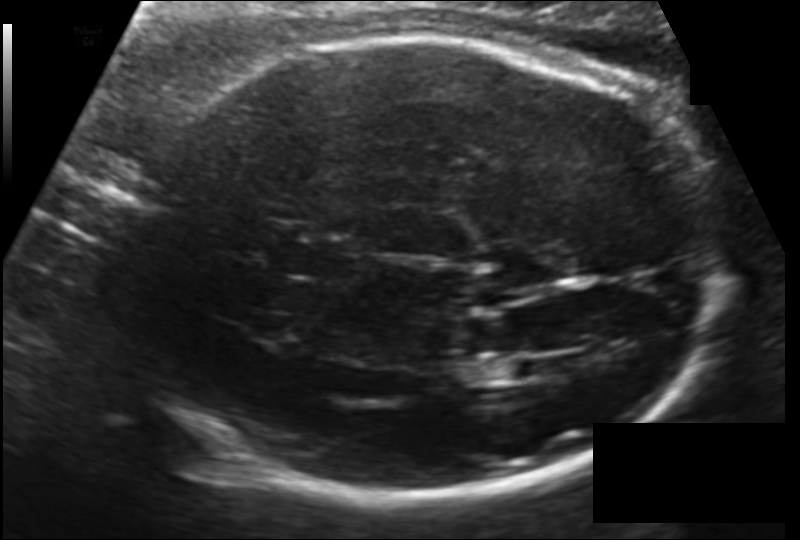
Measure the fetal head circumference shown in this ultrasound image. Image width: 120.6 mm.

Head circumference: 258.8 mm.